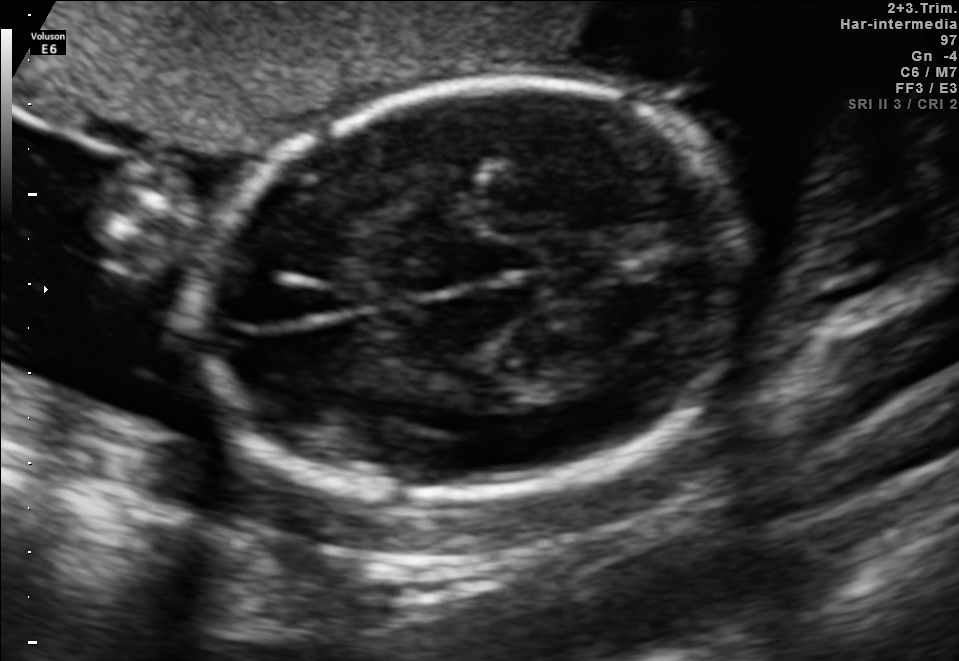
Fetal brain, trans-thalamic plane. Where is the fetal head?

Head bounding box: [193,80,752,495]